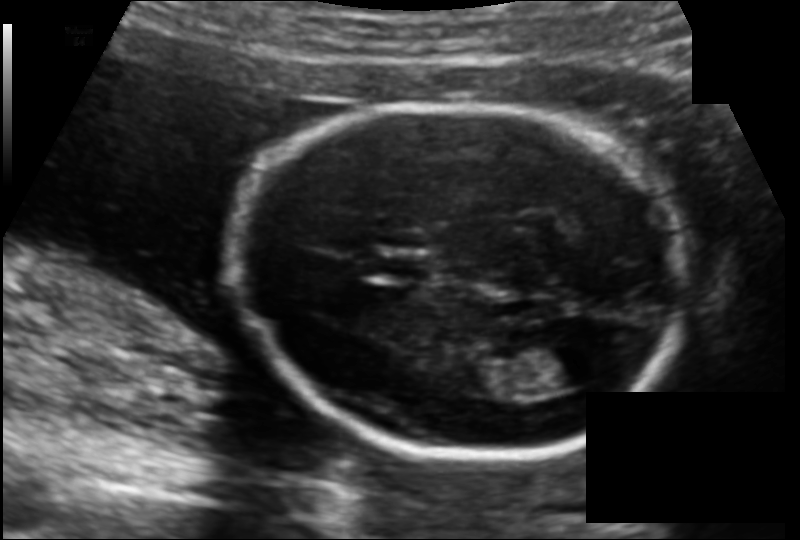
Fetal head ultrasound. Image width: 100.4 mm. Locate the fetal head.

Head: [236,103,684,455]